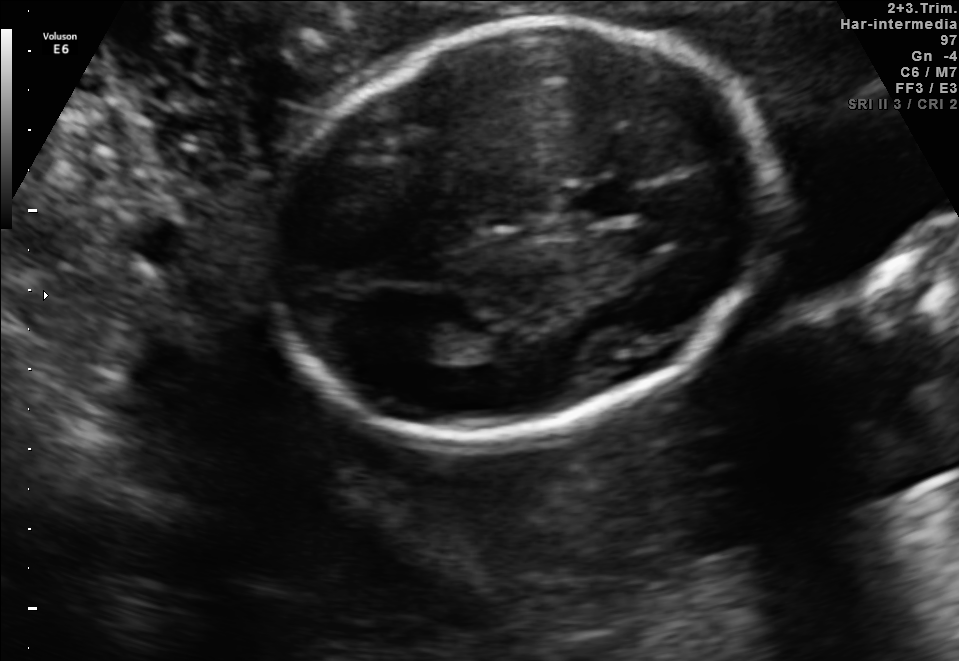
Which standard ultrasound plane is shown: fetal abdomen, fetal brain, fetal femur, fetal thorax, maternal cervix, or other? If it's fetal brain and one of the three standard brain planes (trans-thalamic, trans-cerebellum, trans-ventricular), name which.

Fetal brain (trans-thalamic plane)